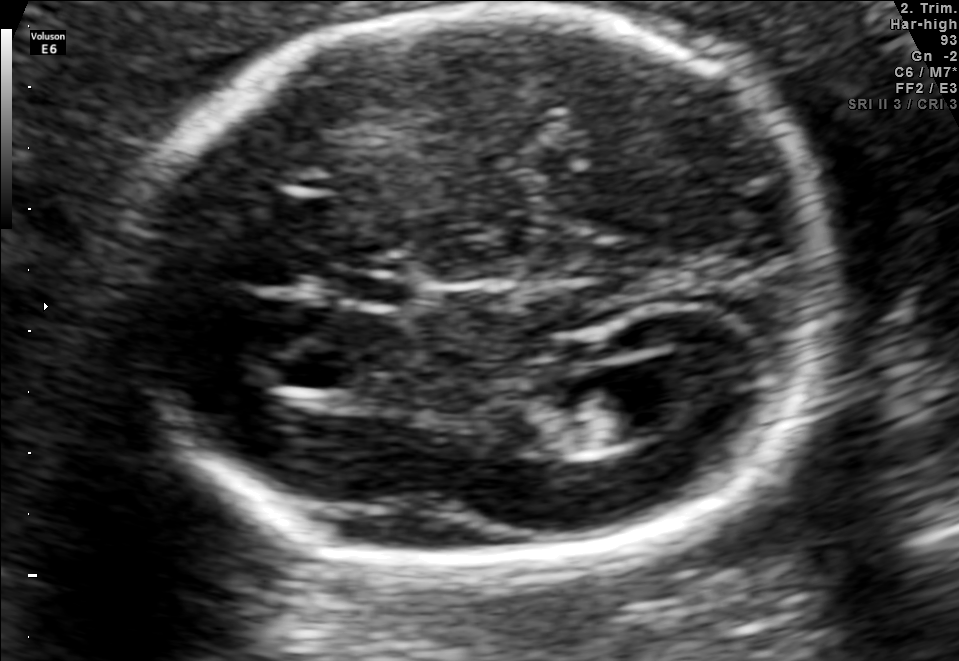
In this fetal brain, trans-ventricular plane, give the bounding box of the cavum septum pellucidum.

[333,269,420,316]